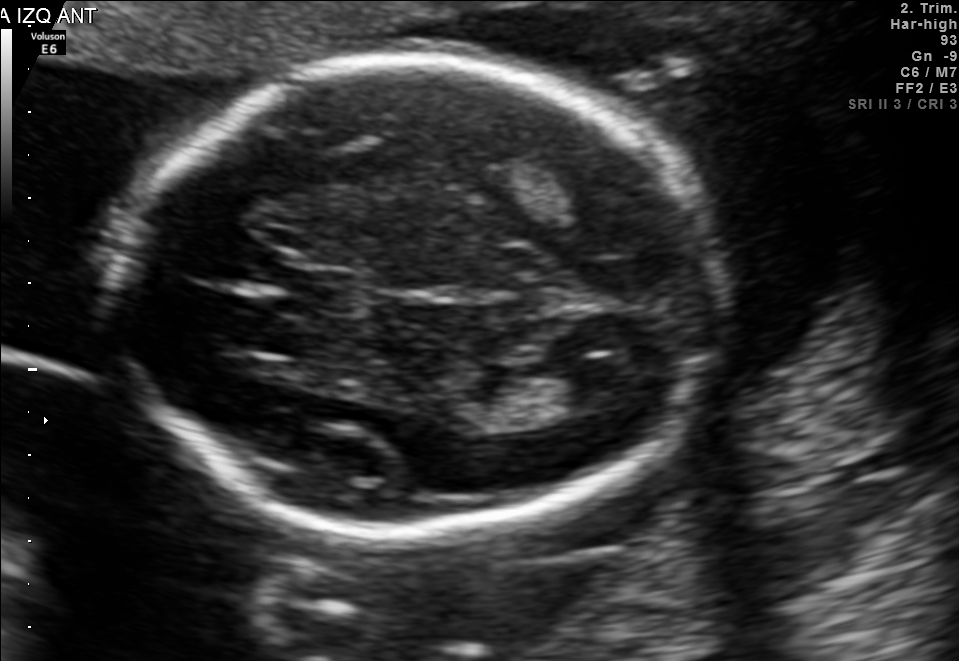
Fetal brain, trans-thalamic plane. Locate the lateral ventricle.

Lateral ventricle: [529,349,631,425]